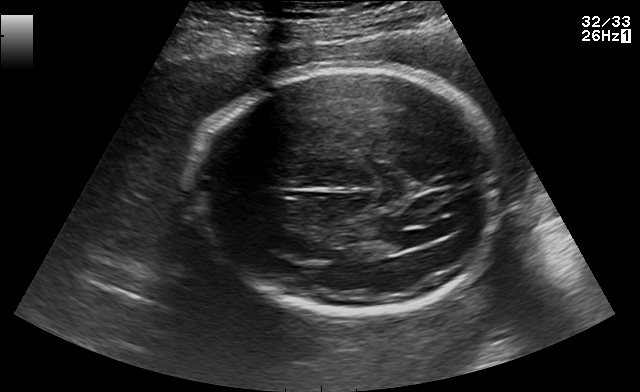
In this fetal brain, trans-ventricular plane, give the bounding box of the fetal head.

[191,63,507,320]